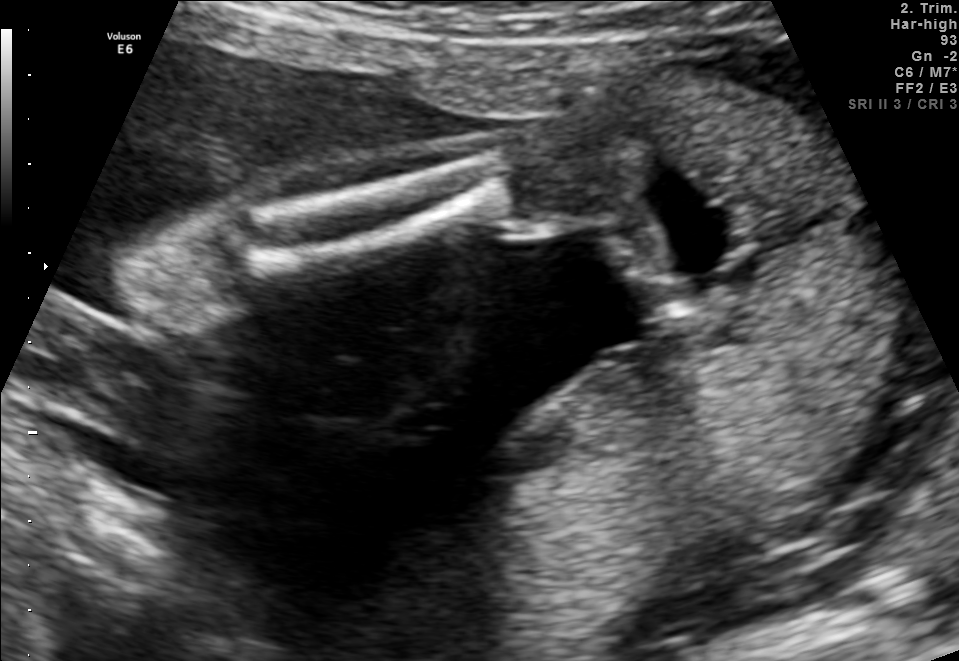
Classify this ultrasound image as one of these — fetal abdomen, fetal brain, fetal femur, fetal thorax, maternal cervix, or other. If it's fetal brain and one of the three standard brain planes (trans-thalamic, trans-cerebellum, trans-ventricular), name which.

Other